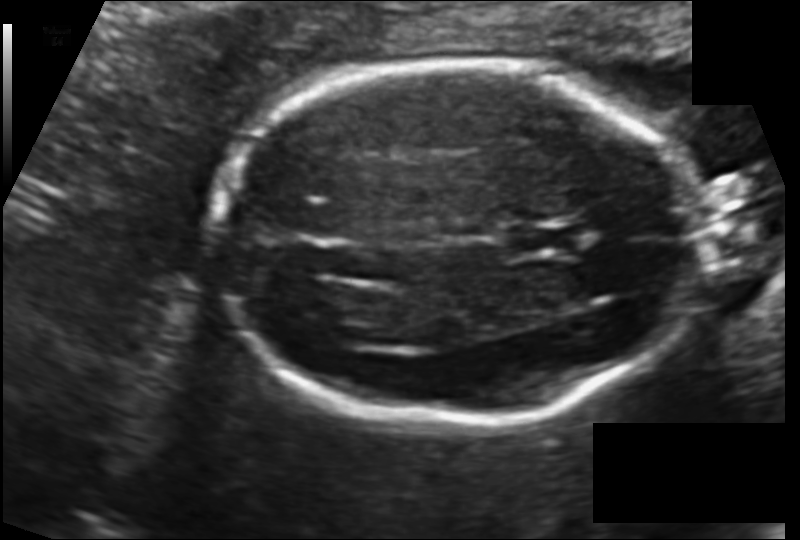
Fetal head ultrasound. Image width: 98.3 mm. Locate the fetal head.

Head: [212,65,707,428]